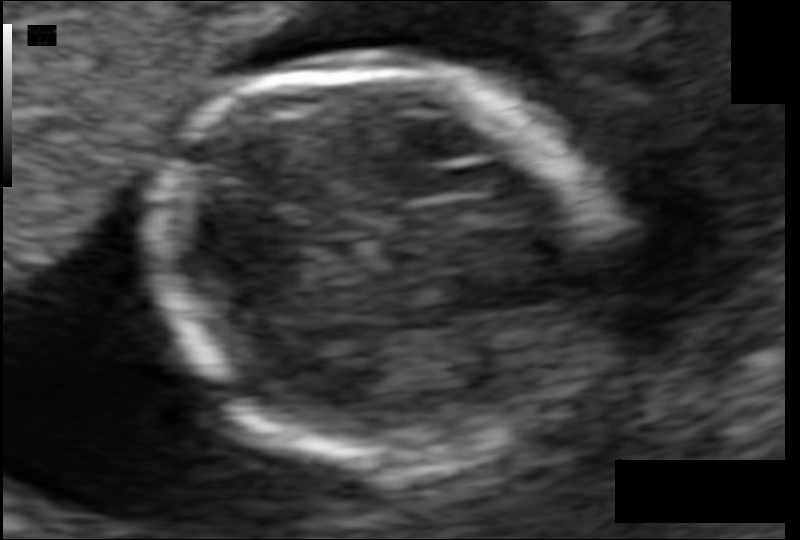
Estimate the fetal head circumference from this 2D ultrasound.

Head circumference: 100.8 mm (image width 58.1 mm).